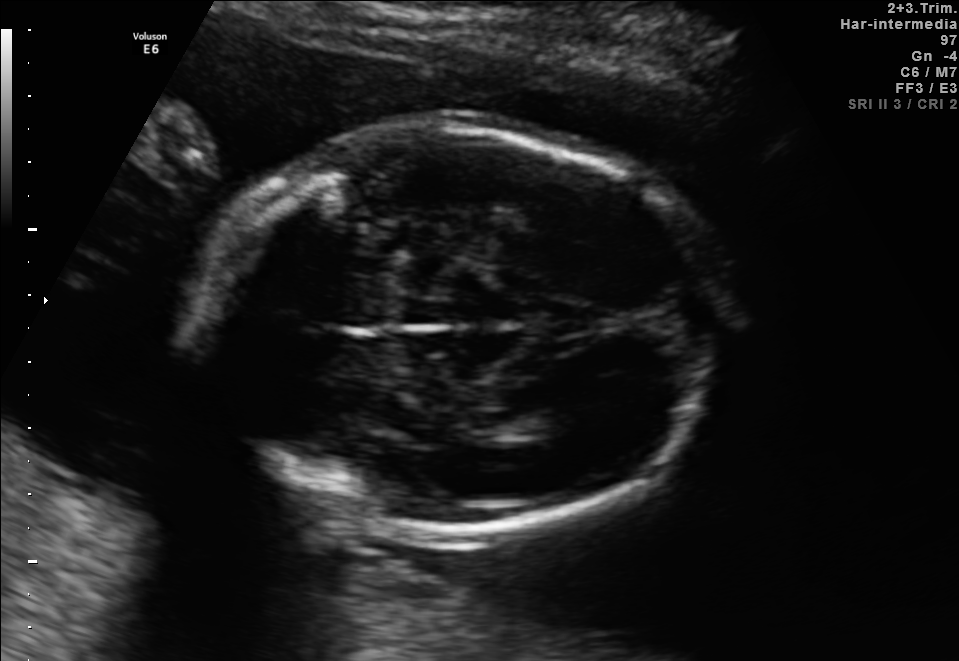
In this fetal brain, trans-thalamic plane, give the bounding box of the fetal head.

[190,128,719,533]